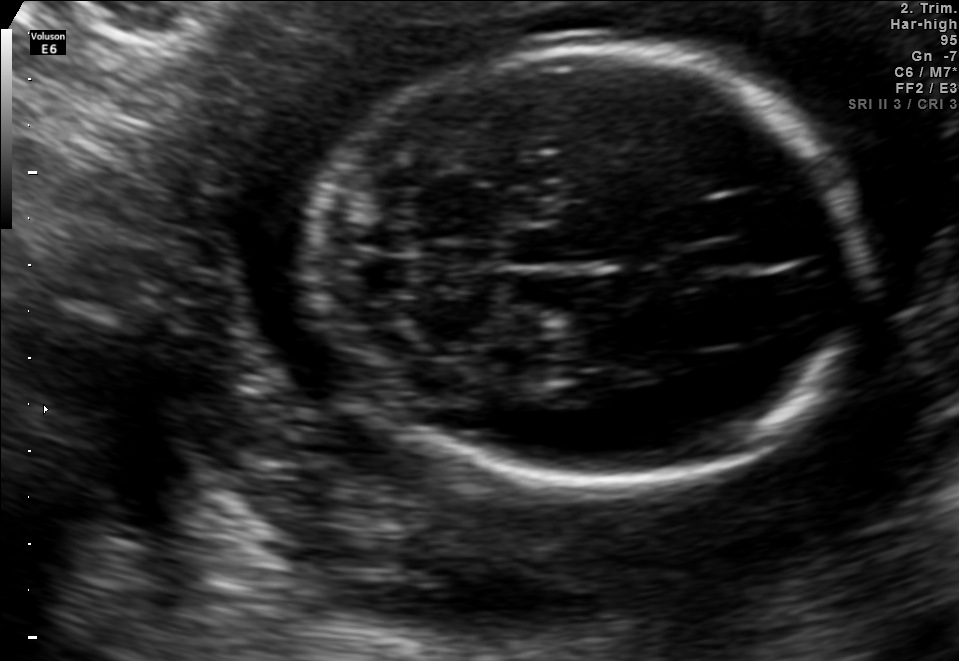
Fetal brain, trans-cerebellum plane. Locate the fetal head.

Head: [312,49,855,482]